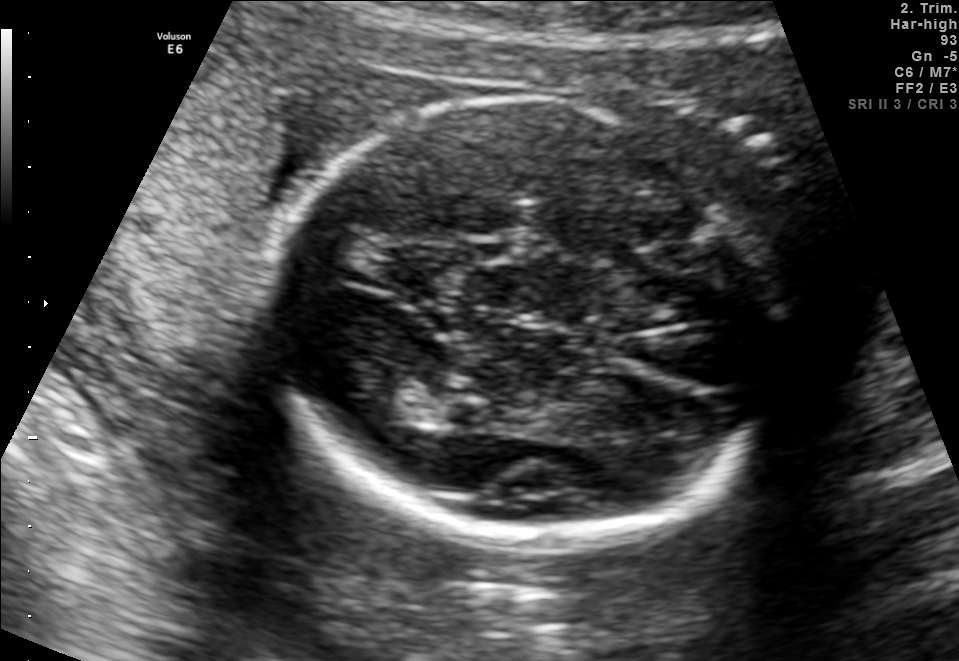
In this fetal brain, trans-thalamic plane, give bounding boxes for the head outline, cavum septum pellucidum (CSP), and lateral ventricle (LV), where visible.

Head: [259,97,802,540]
Lateral ventricle: [357,376,452,431]